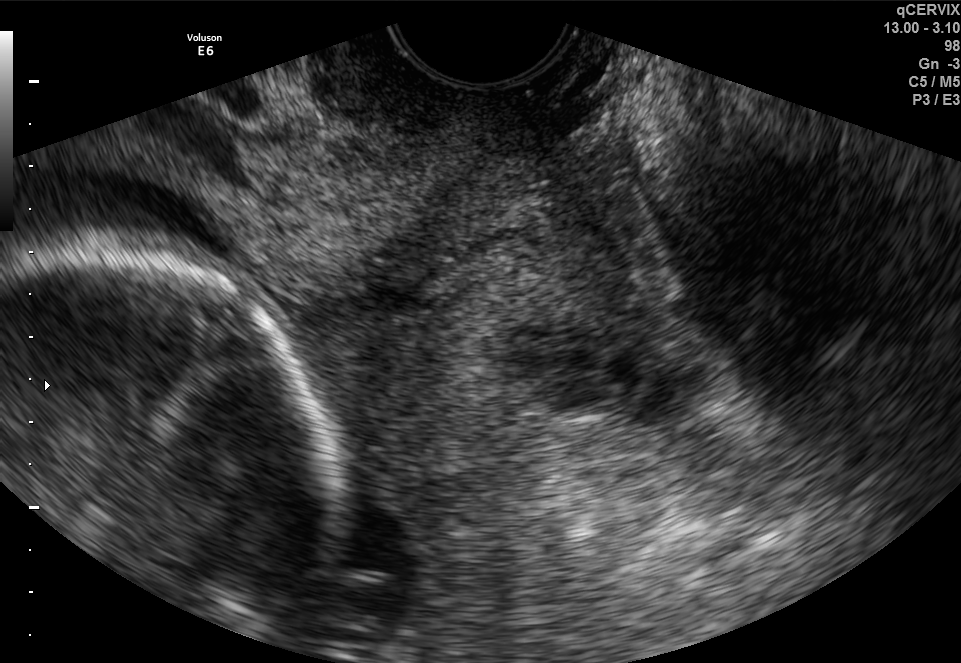
Identify the standard plane in this ultrasound image: fetal abdomen, fetal brain, fetal femur, fetal thorax, maternal cervix, or other. If it's fetal brain and one of the three standard brain planes (trans-thalamic, trans-cerebellum, trans-ventricular), name which.

Maternal cervix